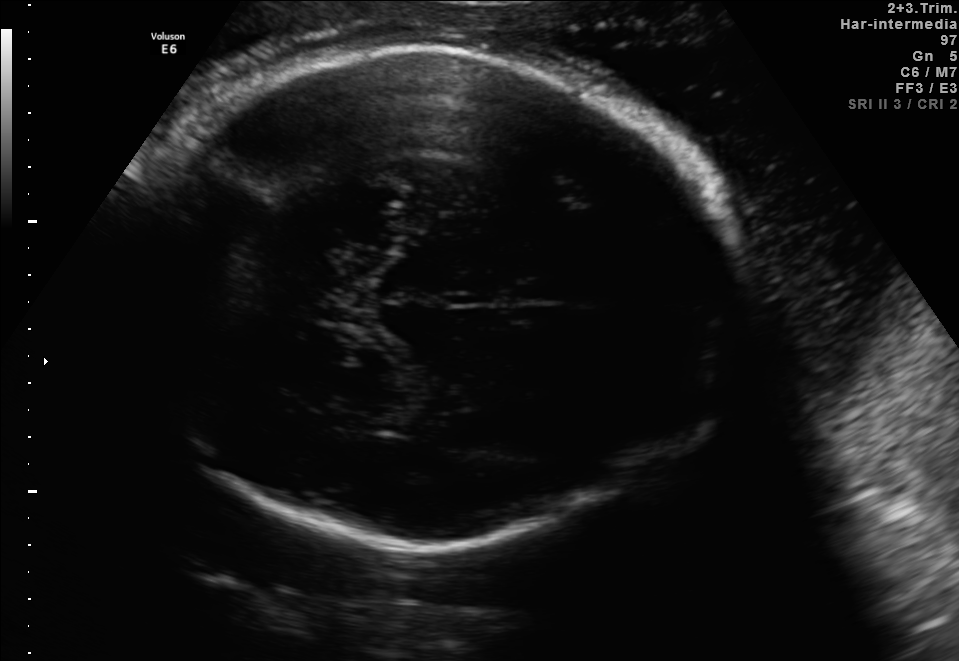
Identify the standard plane in this ultrasound image: fetal abdomen, fetal brain, fetal femur, fetal thorax, maternal cervix, or other. If it's fetal brain and one of the three standard brain planes (trans-thalamic, trans-cerebellum, trans-ventricular), name which.

Fetal brain (trans-thalamic plane)